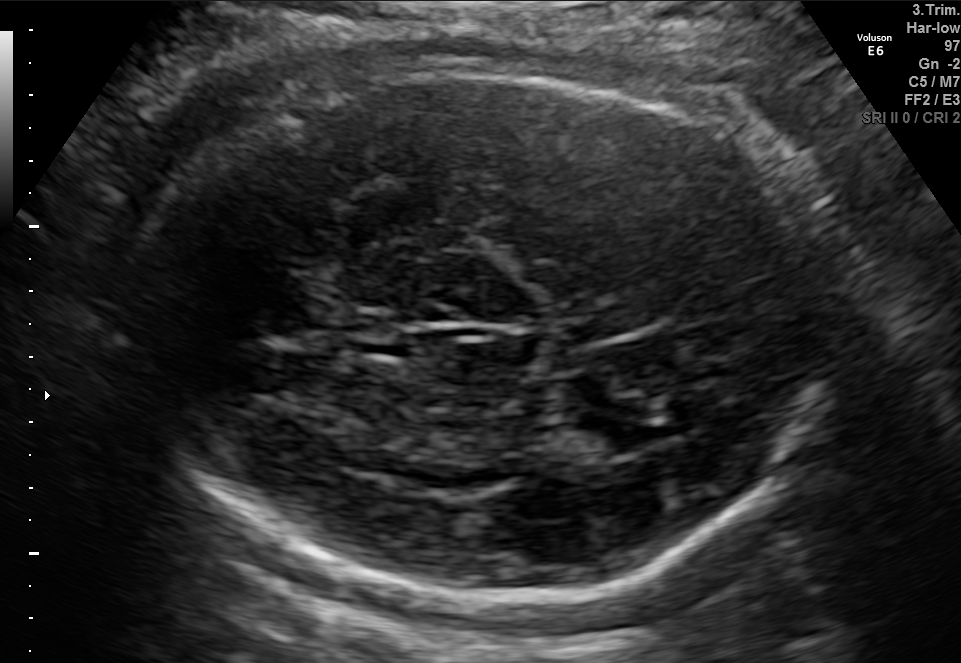
Fetal brain, trans-thalamic plane. Locate the cavum septum pellucidum.

CSP: [351,336,417,360]